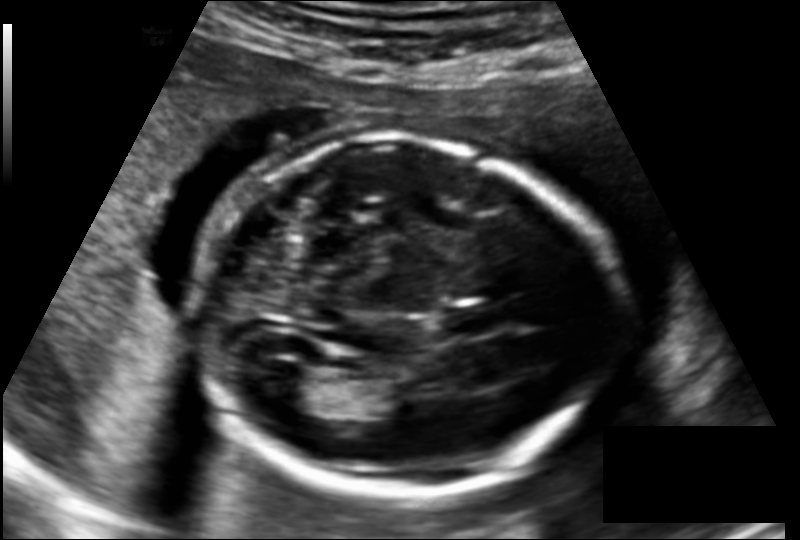
Estimate the fetal head circumference from this 2D ultrasound.

Head circumference: 183.1 mm (image width 115.9 mm).